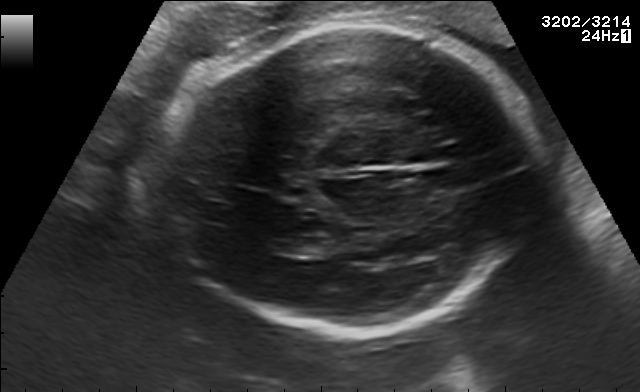
Fetal brain, trans-thalamic plane. Locate the lateral ventricle.

Lateral ventricle: [271,237,332,255]